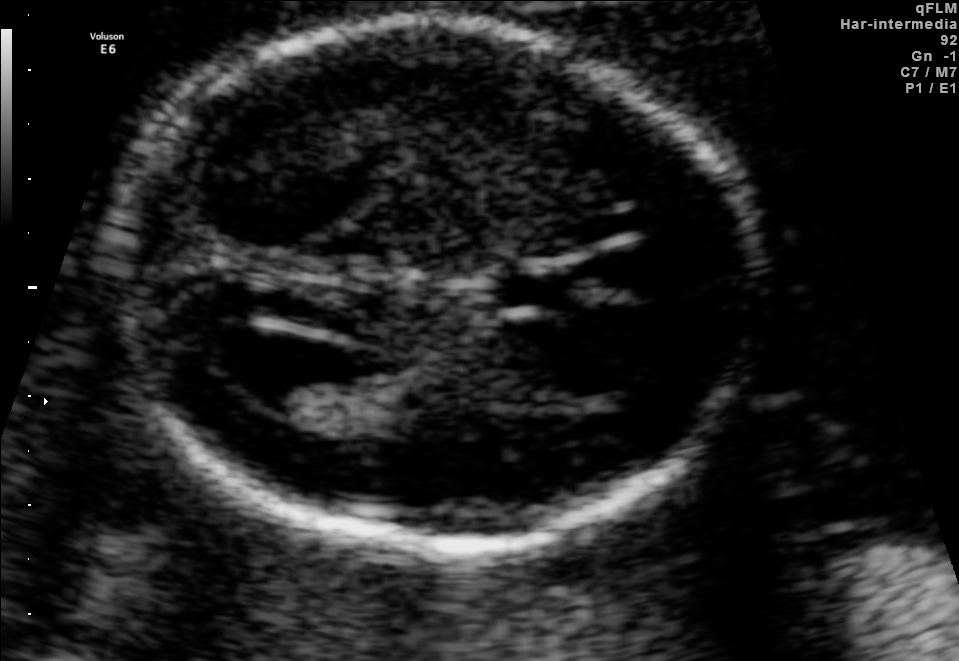
In this fetal brain, trans-ventricular plane, give the bounding box of the cavum septum pellucidum.

[482,272,588,312]